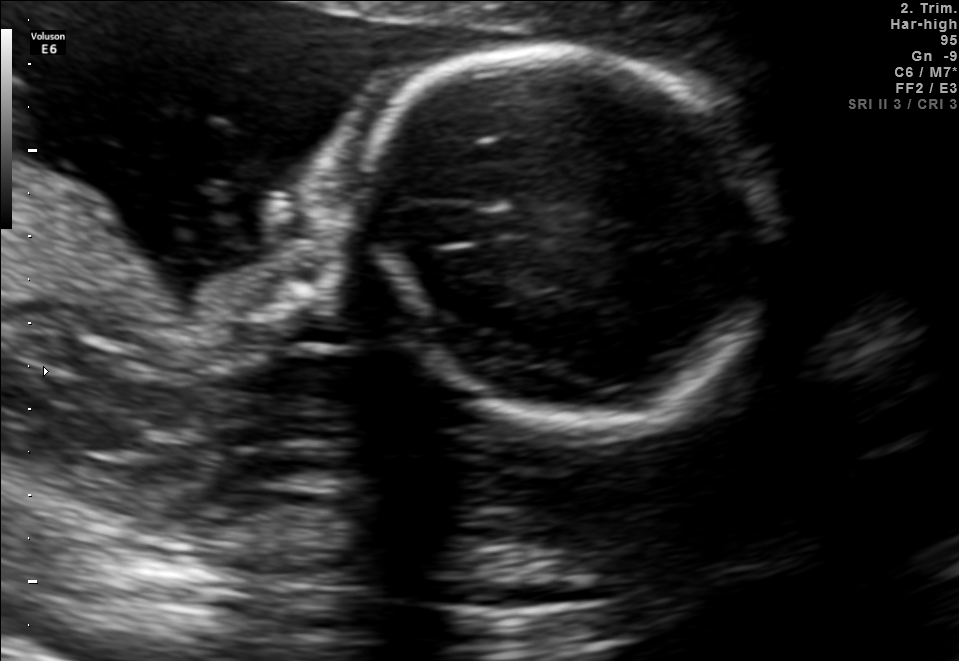
Identify the standard plane in this ultrasound image: fetal abdomen, fetal brain, fetal femur, fetal thorax, maternal cervix, or other. If it's fetal brain and one of the three standard brain planes (trans-thalamic, trans-cerebellum, trans-ventricular), name which.

Fetal brain